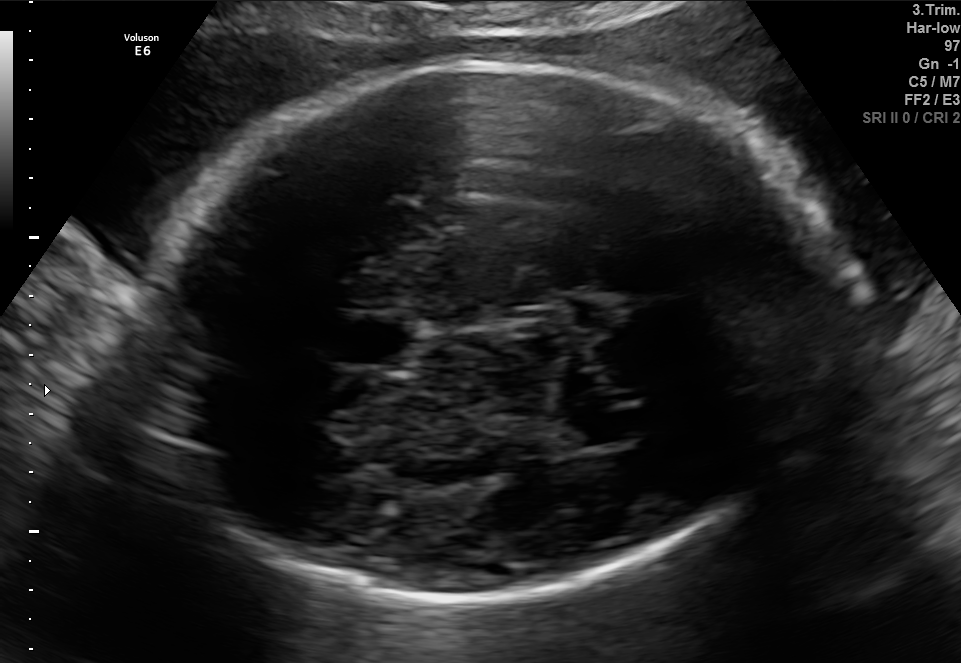
In this fetal brain, trans-thalamic plane, give the bounding box of the fetal head.

[138,61,847,596]